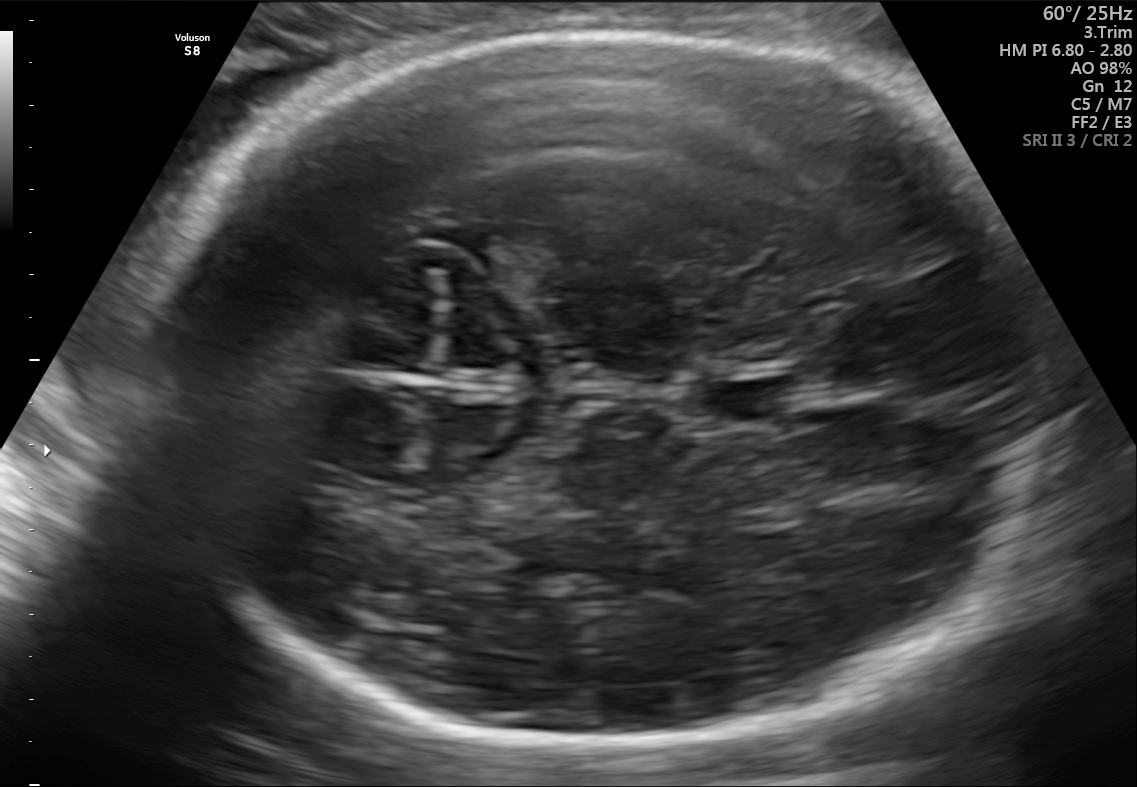
Fetal brain, trans-thalamic plane. Locate the fetal head.

Head: [120,29,1055,749]